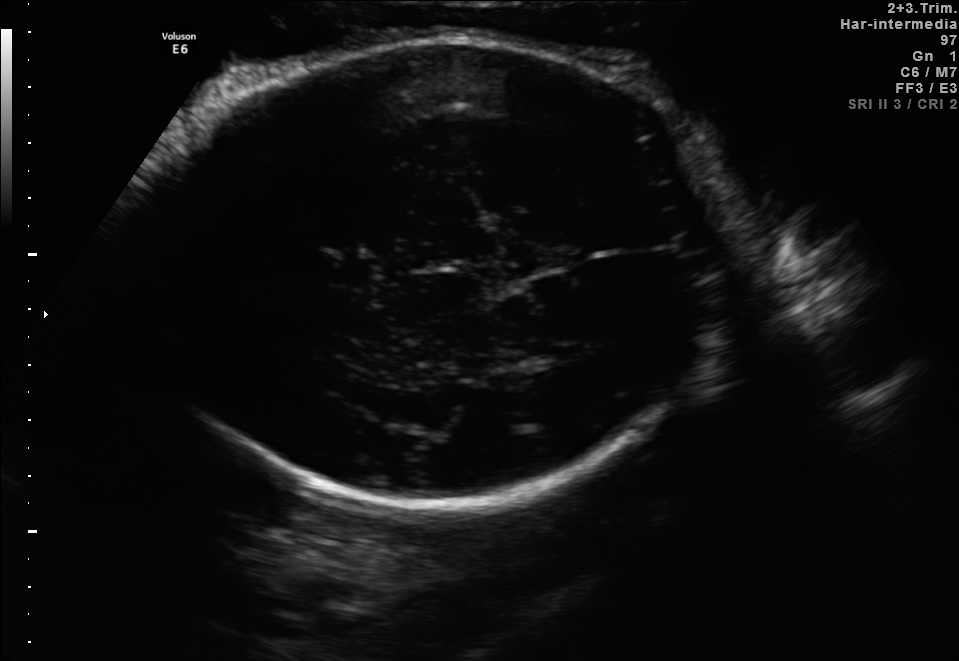
Fetal brain, trans-thalamic plane. Locate the fetal head and, if visible, the cavum septum pellucidum (CSP) and lateral ventricle (LV). Give bounding boxes as [x1,y1,x2,y2].

Head: [137,34,726,509]